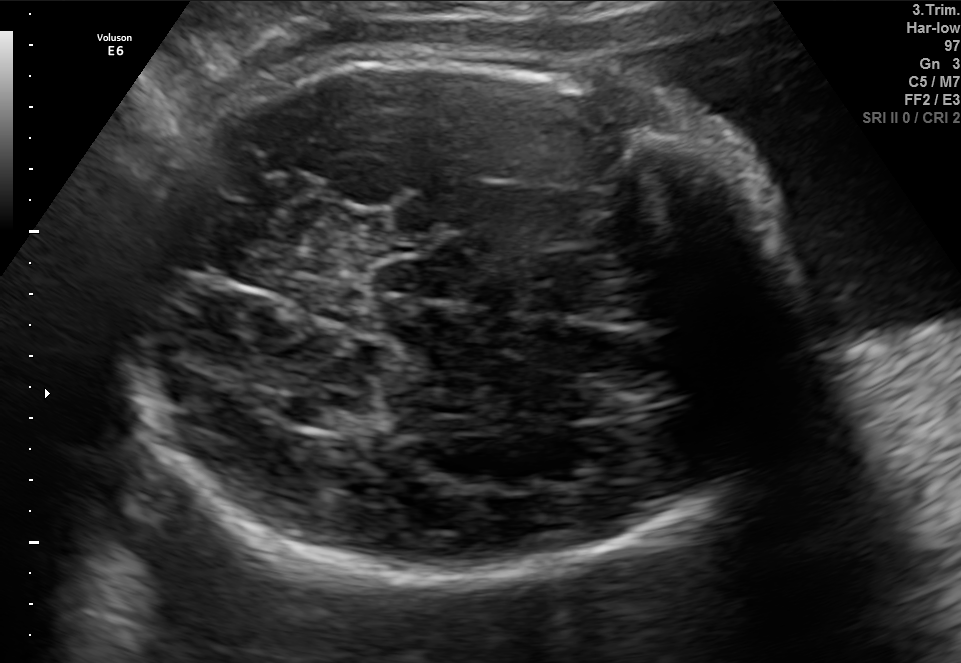
In this fetal brain, trans-thalamic plane, give bounding boxes for the head outline, cavum septum pellucidum (CSP), and lateral ventricle (LV), where visible.

Head: [107,45,804,584]